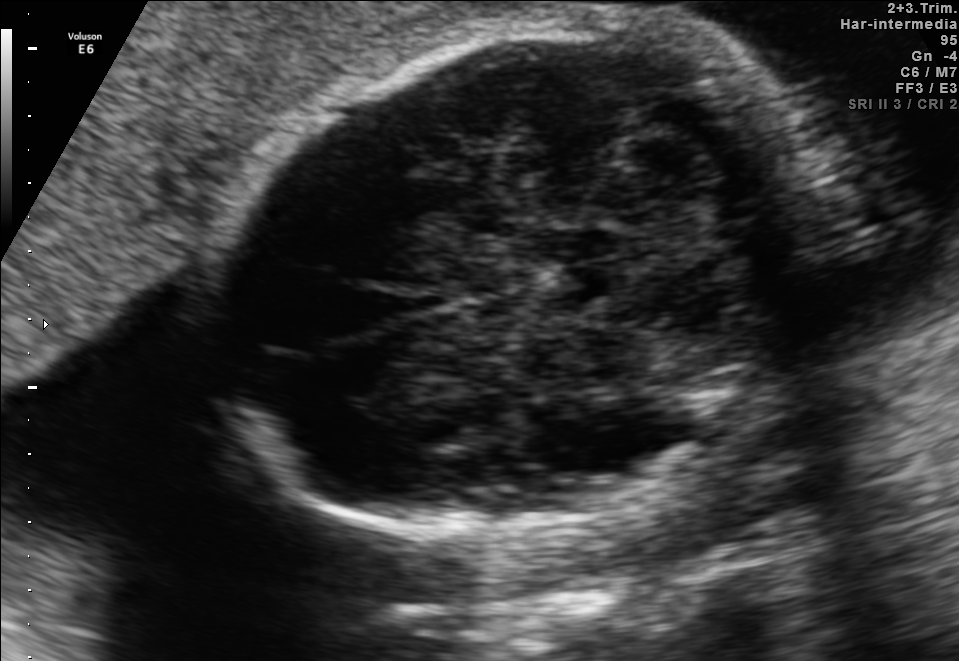
In this fetal brain, trans-cerebellum plane, give the bounding box of the fetal head.

[206,23,817,538]